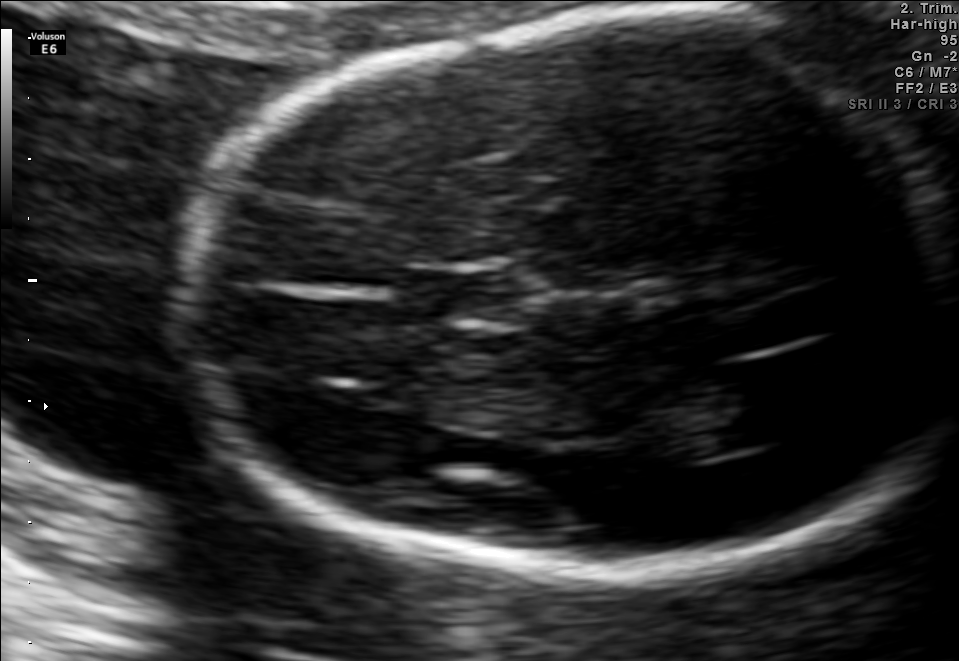
Fetal brain, trans-thalamic plane. Locate the lateral ventricle.

Lateral ventricle: [665,363,802,463]